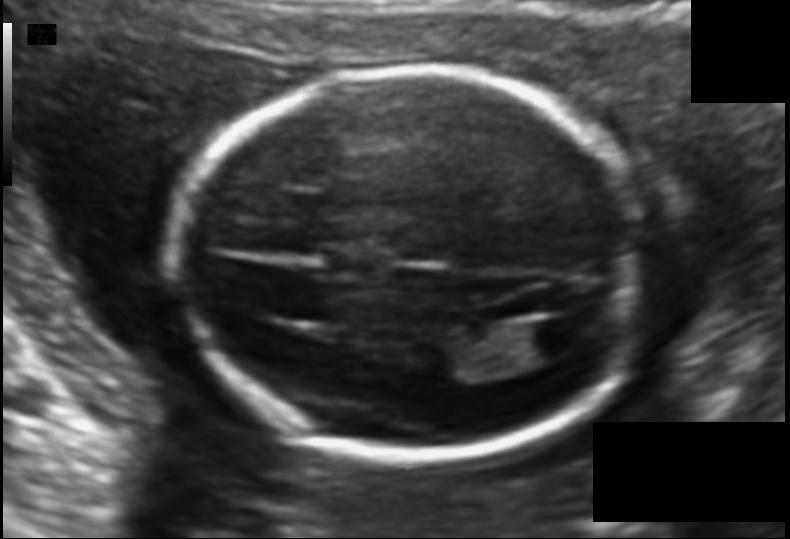
Estimate the fetal head circumference from this 2D ultrasound. Image width: 95.9 mm.

Head circumference: 170.2 mm.